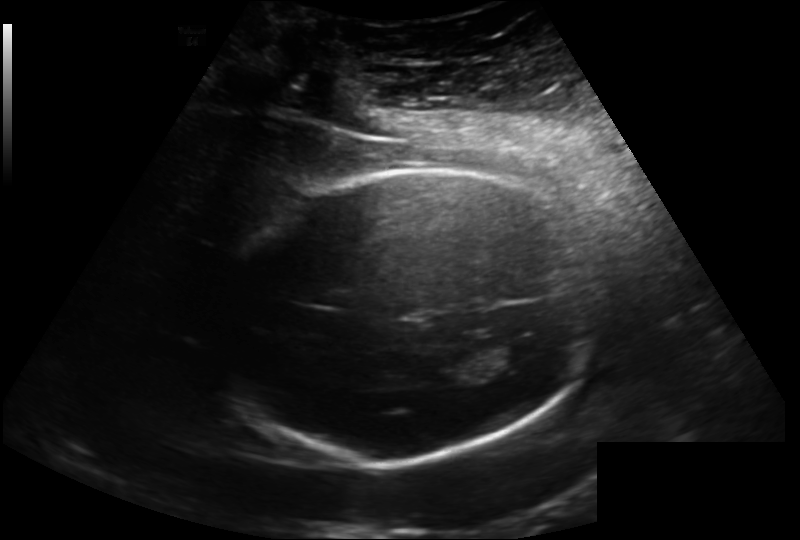
In this fetal head ultrasound, give the bounding box of the lateral ventricle. Image width: 161.6 mm.

[488,332,551,378]